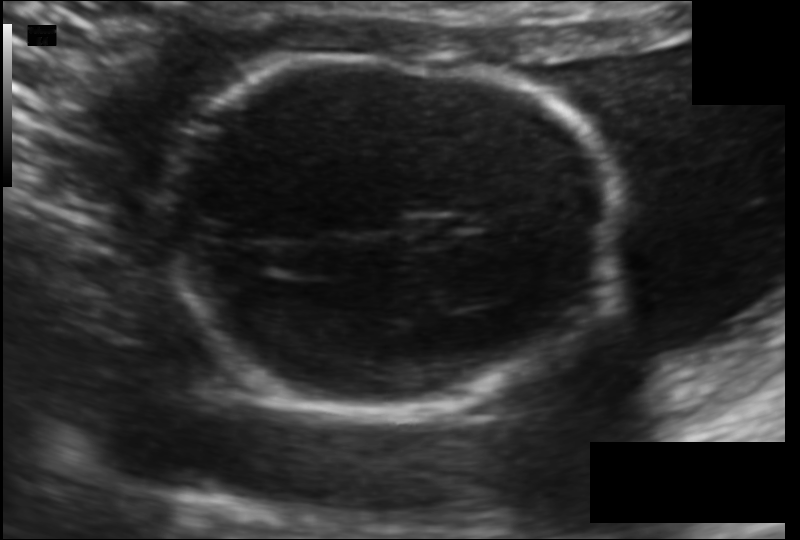
What is the fetal head circumference? Image width is 91.8 mm.

150.4 mm